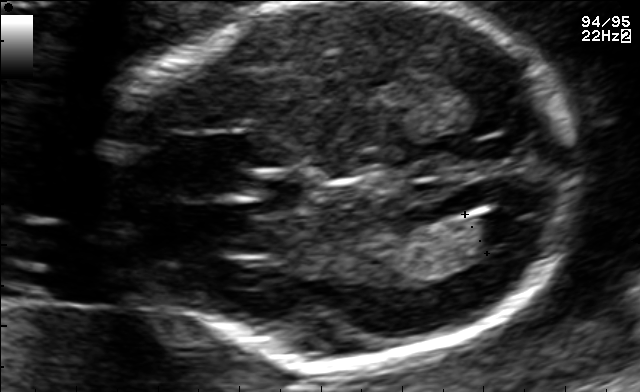
Fetal brain, trans-ventricular plane. Where is the cavum septum pellucidum?

CSP bounding box: [236,180,299,210]